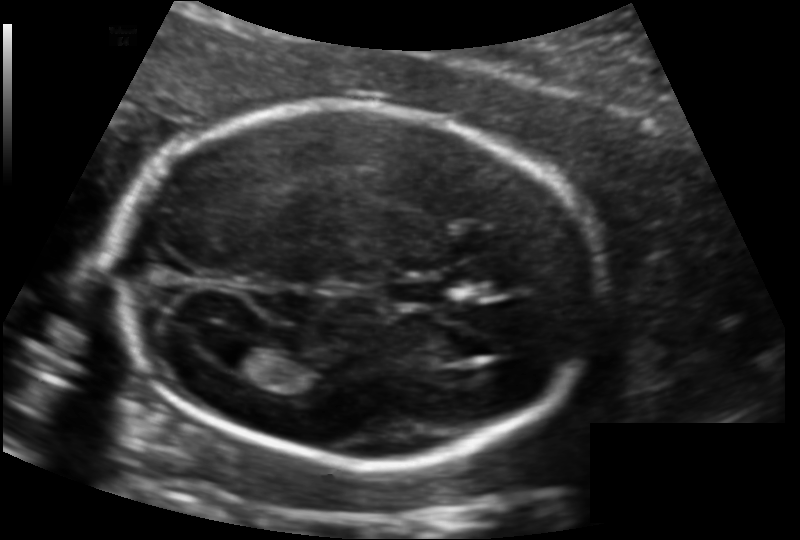
Fetal head ultrasound. Image width: 107.1 mm. Locate the fetal head.

Head: [115,104,595,466]